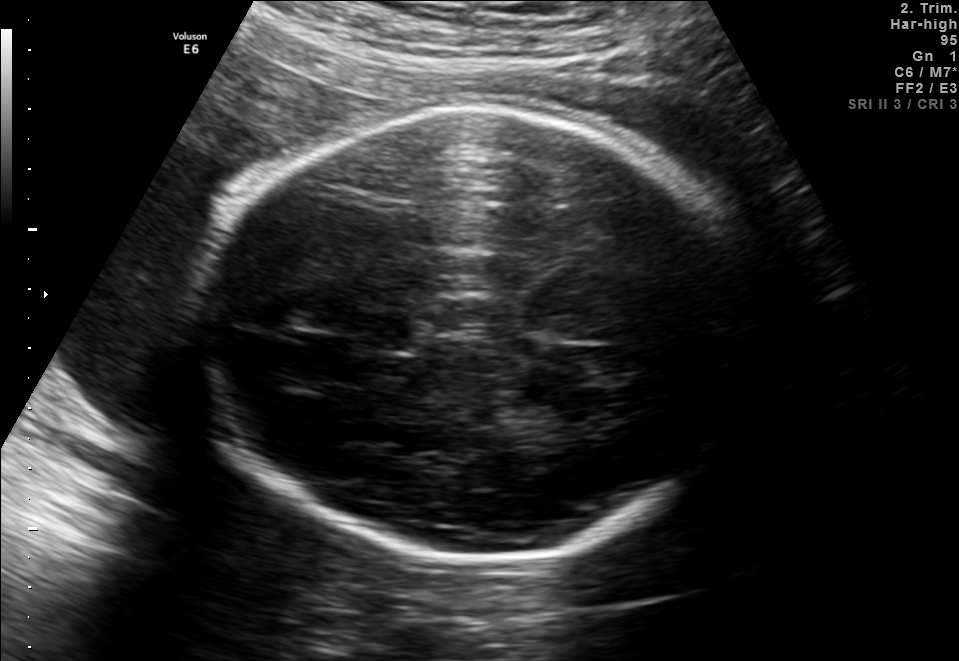
Fetal brain, trans-thalamic plane. Locate the fetal head and, if visible, the cavum septum pellucidum (CSP) and lateral ventricle (LV). Give bounding boxes as [x1,y1,x2,y2].

Head: [201,110,756,567]
CSP: [355,313,411,352]